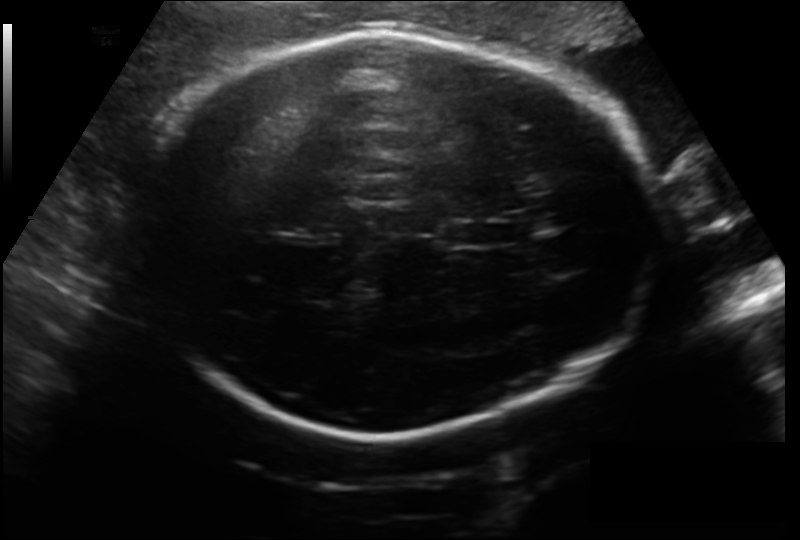
Fetal head ultrasound. Image width: 158.8 mm. Locate the cavum septum pellucidum.

CSP: [447,220,501,248]